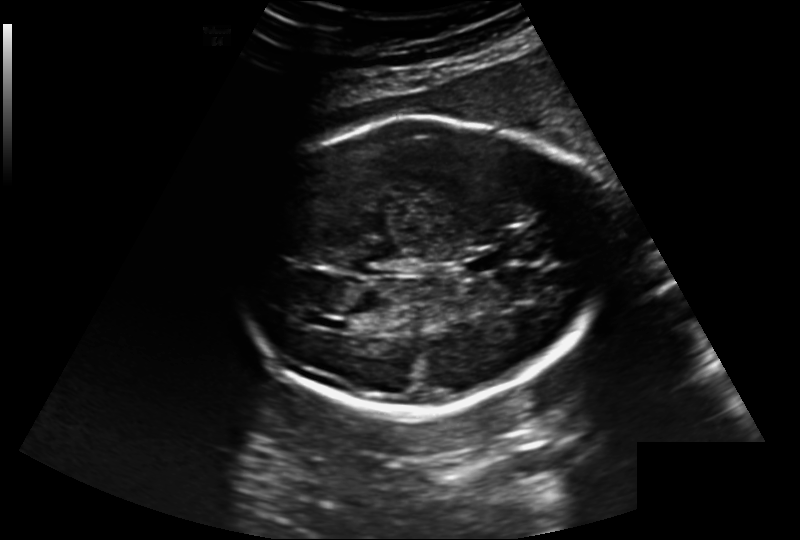
In this fetal head ultrasound, give the bounding box of the fetal head. Image width: 175.6 mm.

[235,115,610,413]